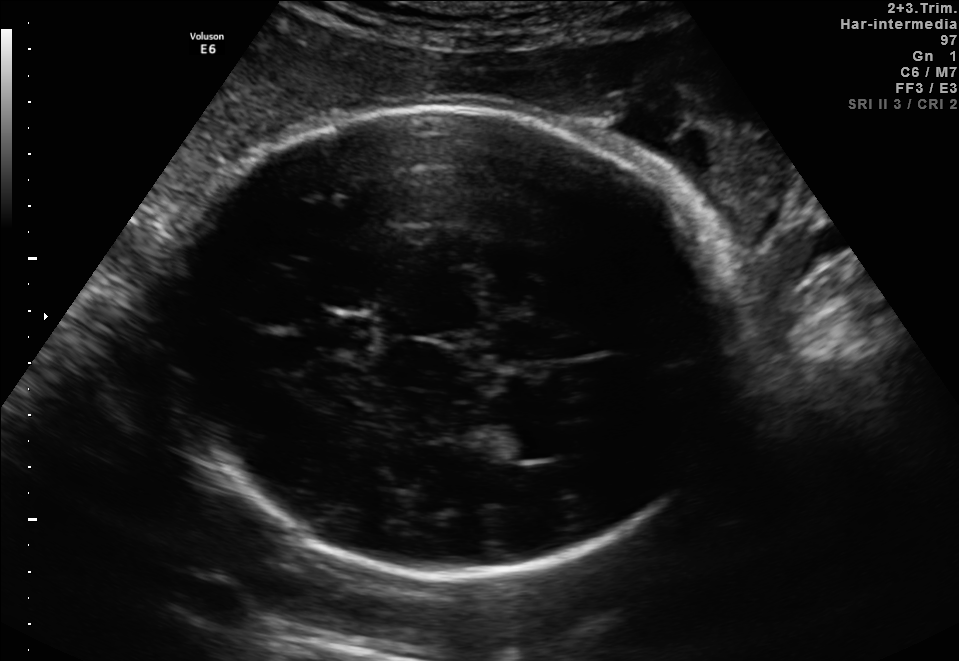
Fetal brain, trans-thalamic plane. Locate the fetal head.

Head: [159,101,738,576]